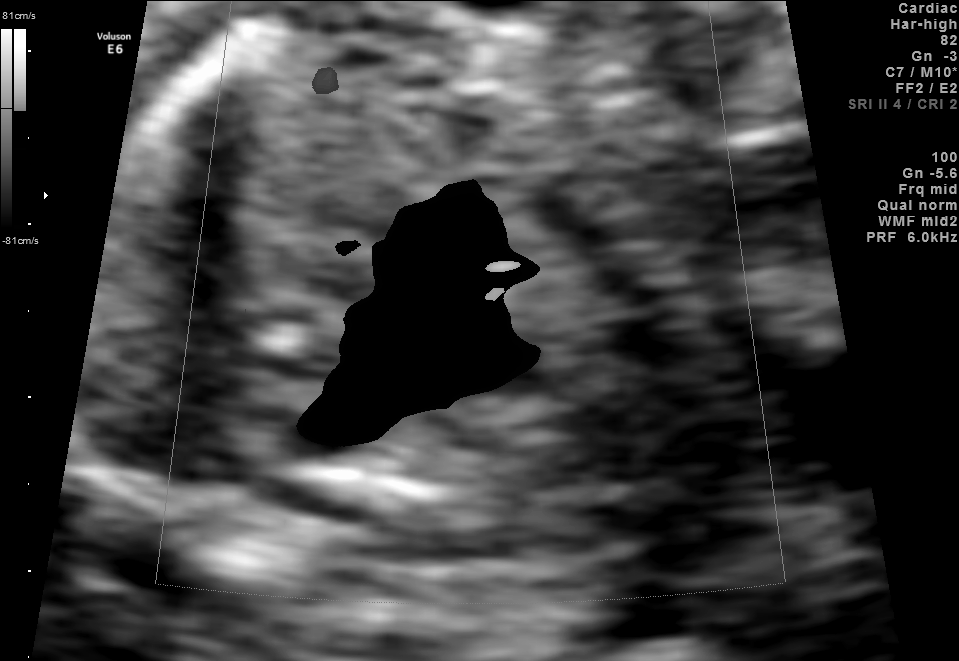
This is a 2D ultrasound frame. Does it show fetal abdomen, fetal brain, fetal femur, fetal thorax, maternal cervix, or other? If it's fetal brain and one of the three standard brain planes (trans-thalamic, trans-cerebellum, trans-ventricular), name which.

Other